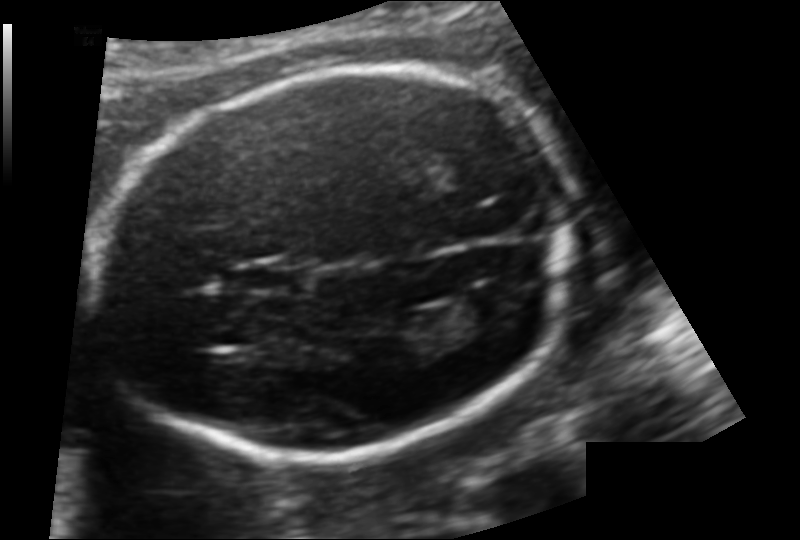
Fetal head ultrasound. Image width: 98.8 mm. Locate the cavum septum pellucidum.

CSP: [230,255,308,300]